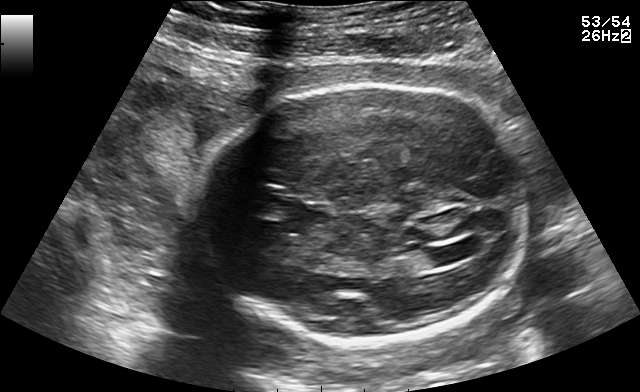
In this fetal brain, trans-ventricular plane, give the bounding box of the lateral ventricle.

[428,239,473,268]